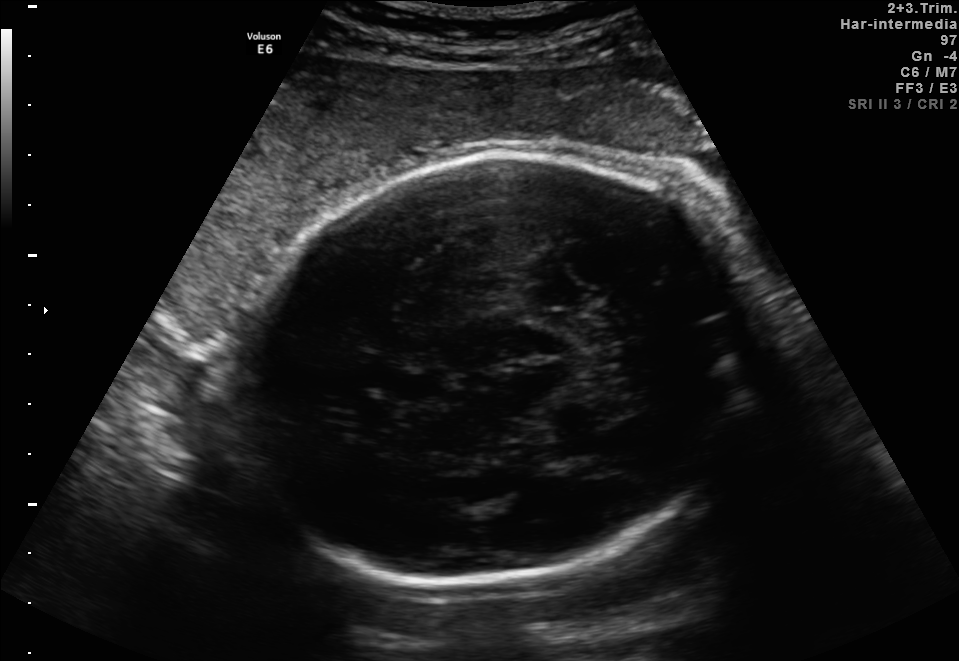
Fetal brain, trans-thalamic plane. Locate the fetal head.

Head: [227,151,756,584]